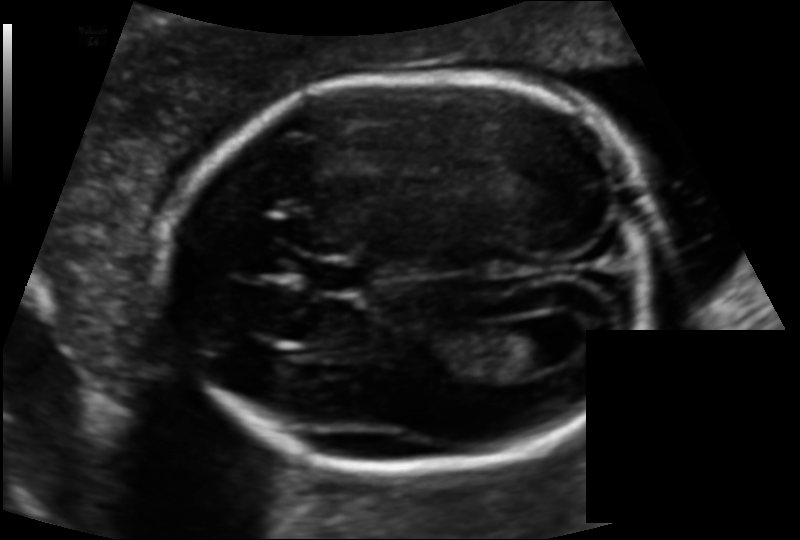
Estimate the fetal head circumference from this 2D ultrasound.

Head circumference: 171.9 mm (image width 95.5 mm).